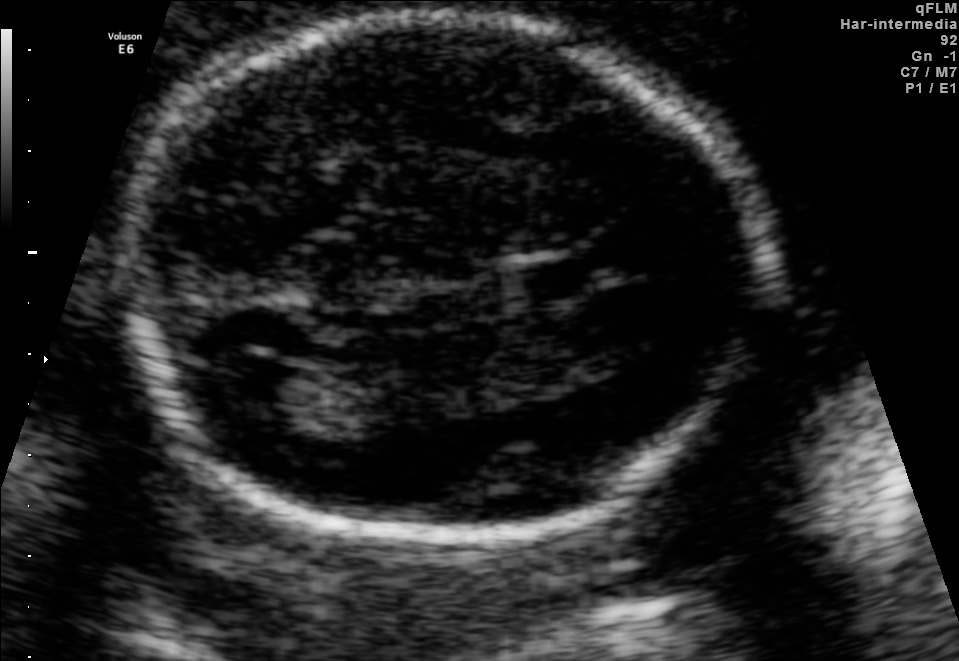
Fetal brain, trans-ventricular plane. Where is the lateral ventricle?

Lateral ventricle bounding box: [210,352,325,420]